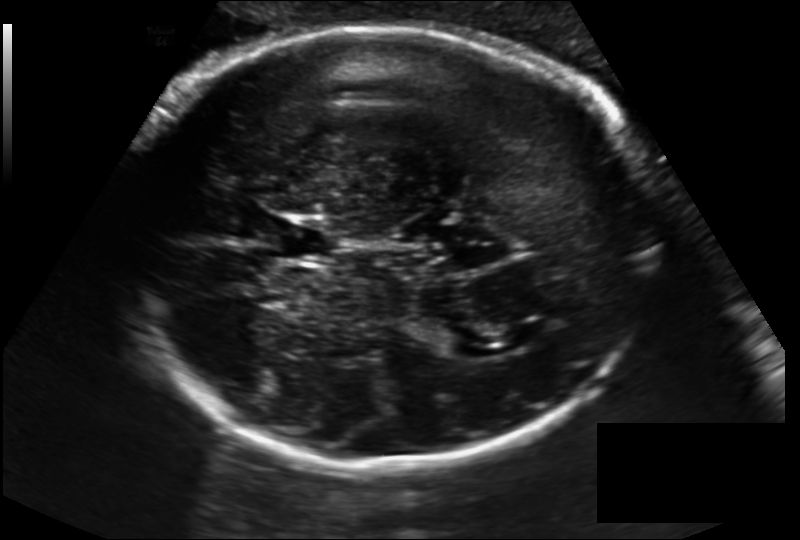
Estimate the fetal head circumference from this 2D ultrasound. Image width: 155.1 mm.

Head circumference: 300.0 mm.